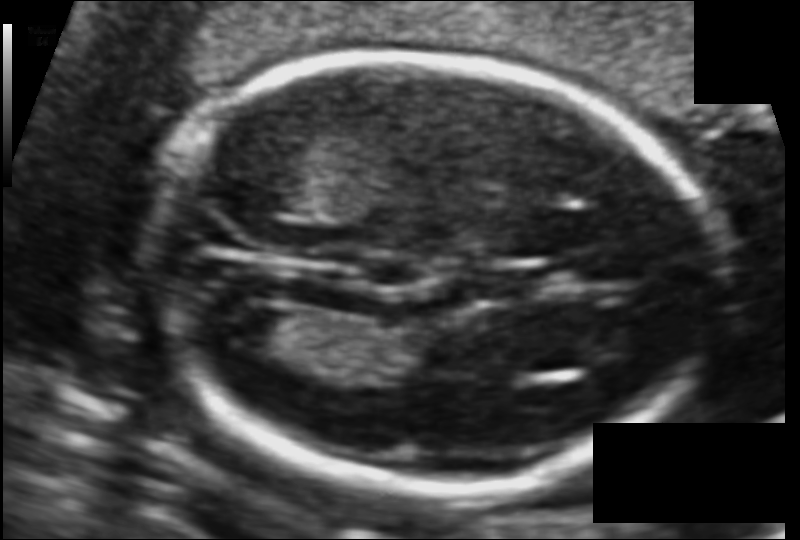
What is the fetal head circumference? Image width is 75.8 mm.

154.3 mm